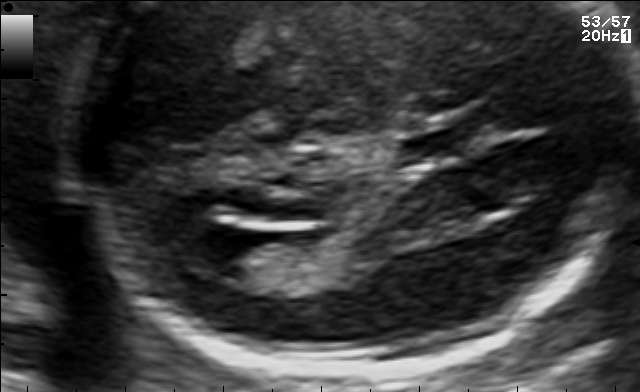
Classify this ultrasound image as one of these — fetal abdomen, fetal brain, fetal femur, fetal thorax, maternal cervix, or other. If it's fetal brain and one of the three standard brain planes (trans-thalamic, trans-cerebellum, trans-ventricular), name which.

Fetal brain (trans-ventricular plane)